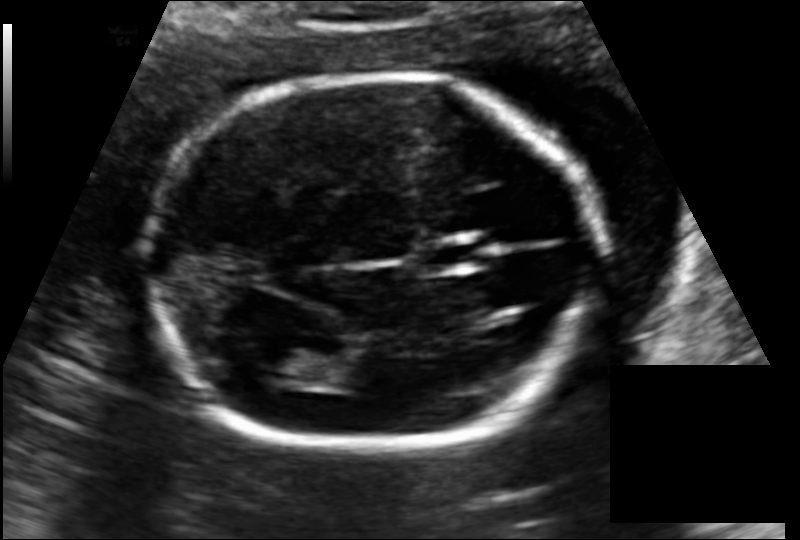
Fetal head ultrasound. Image width: 101.6 mm. Locate the fetal head and, if visible, the cavum septum pellucidum (CSP) and lateral ventricle (LV). Give bounding boxes as [x1,y1,x2,y2].

Head: [148,74,603,453]
CSP: [417,238,482,272]
Lateral ventricle: [259,342,325,392]